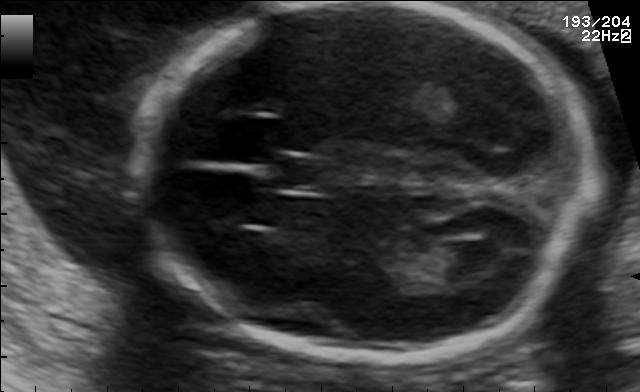
Fetal brain, trans-ventricular plane. Locate the fetal head.

Head: [125,3,604,363]